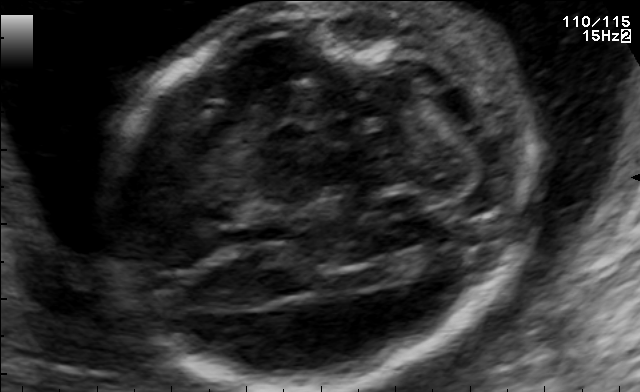
Fetal brain, trans-cerebellum plane. Give [x1,y1,x2,y2] bounding boxes for each visible structure among: fetal head, CSP, LV.

Head: [105,4,521,391]